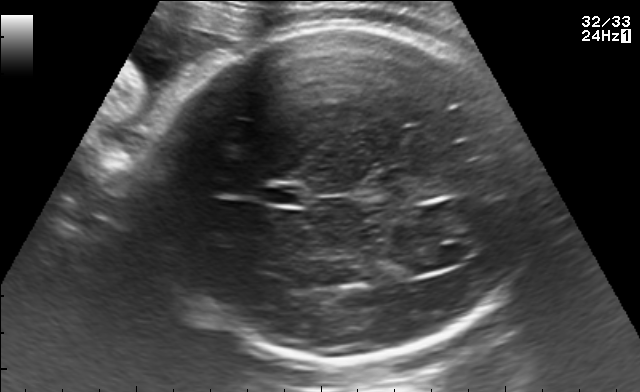
Fetal brain, trans-ventricular plane. Where is the lateral ventricle?

Lateral ventricle bounding box: [408,245,459,276]